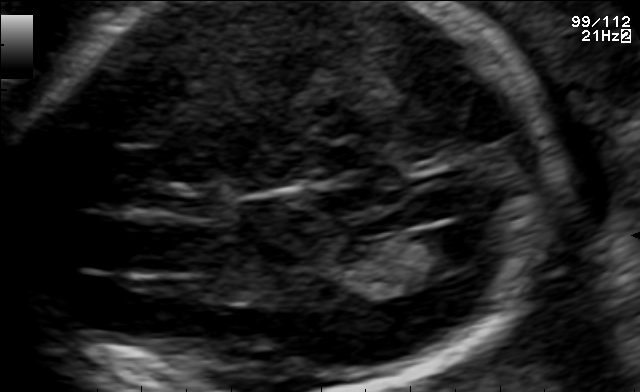
Fetal brain, trans-ventricular plane. Give [x1,y1,x2,y2] bounding boxes for each visible structure among: CSP, LV.

CSP: [177,188,221,216]
Lateral ventricle: [413,212,508,278]